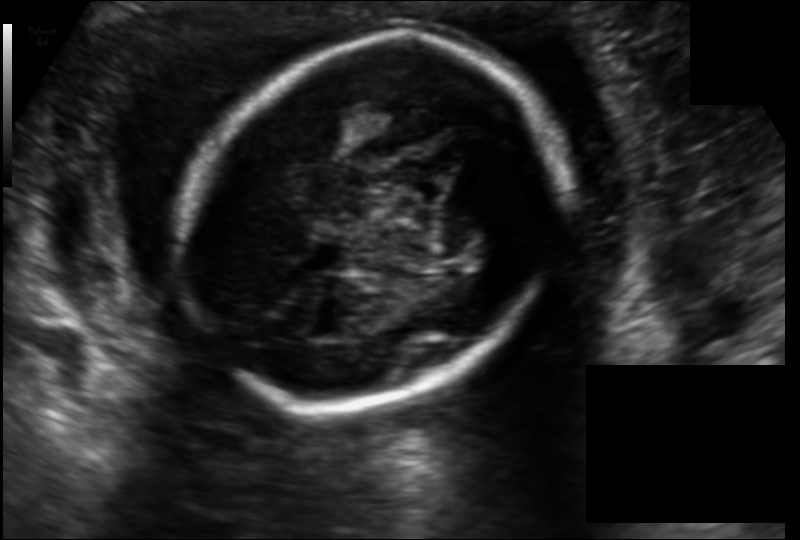
Fetal head ultrasound. Image width: 112.8 mm. Where is the fetal head?

Head bounding box: [187,35,560,408]